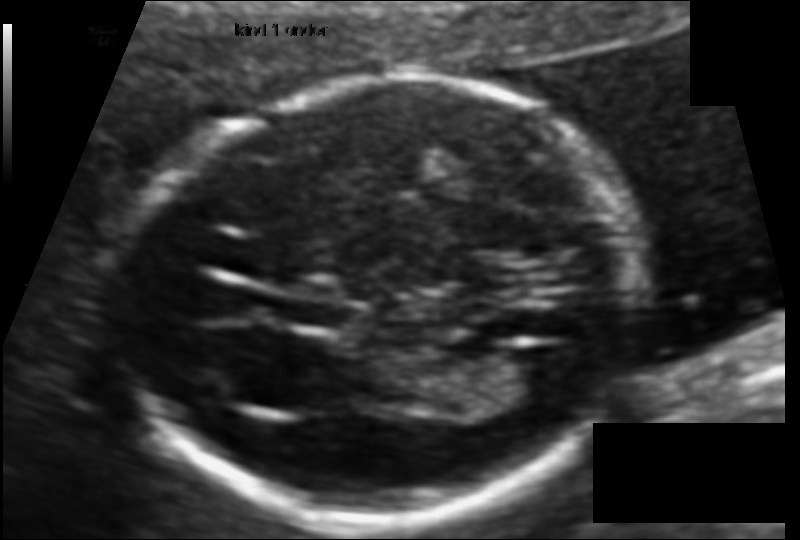
Fetal head ultrasound. Image width: 75.7 mm. Locate the cavum septum pellucidum.

CSP: [290,297,353,332]